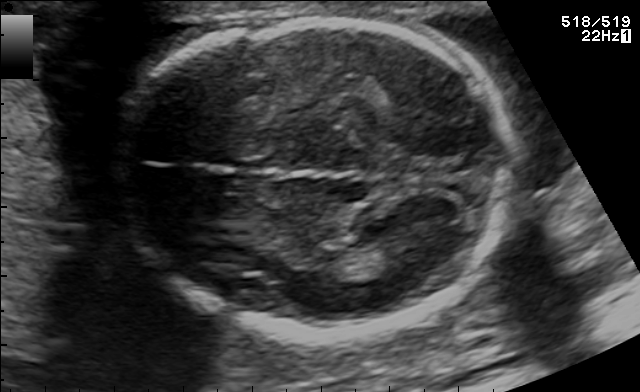
Fetal brain, trans-thalamic plane. Locate the fetal head.

Head: [121,17,514,335]